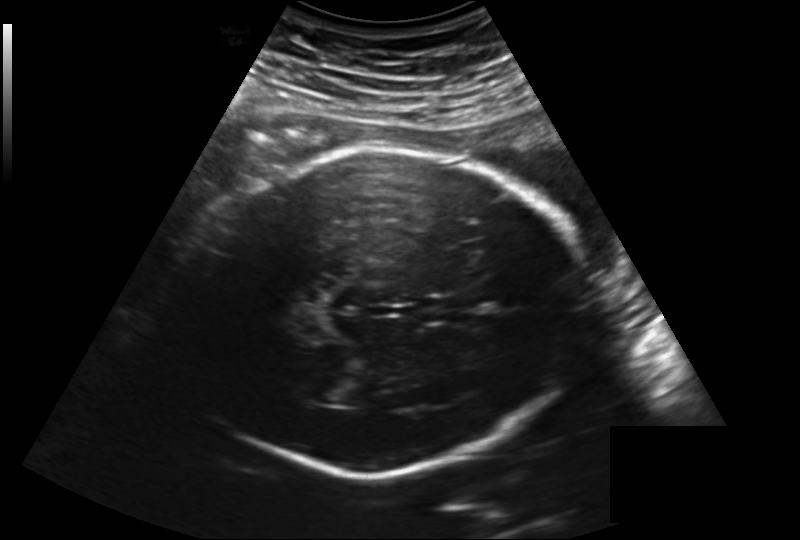
Measure the fetal head circumference shown in this ultrasound image. Image width: 175.2 mm.

Head circumference: 260.4 mm.